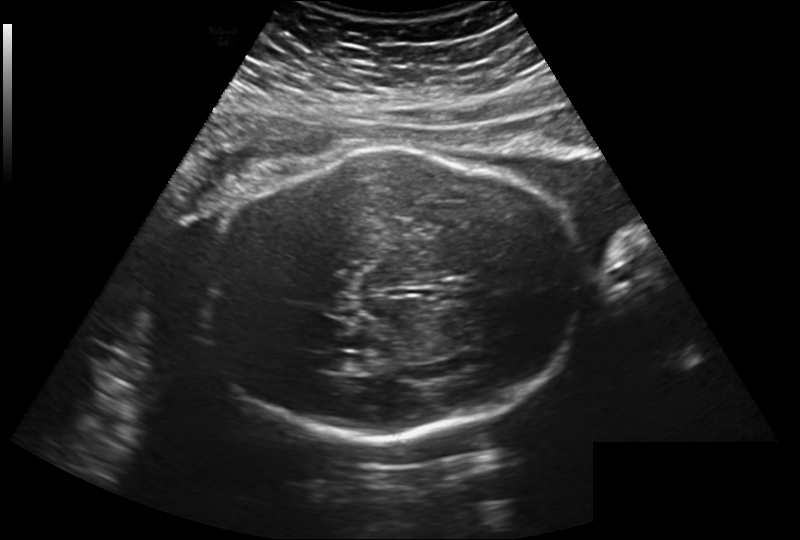
In this fetal head ultrasound, give the bounding box of the fetal head. Image width: 208.3 mm.

[204,145,583,439]